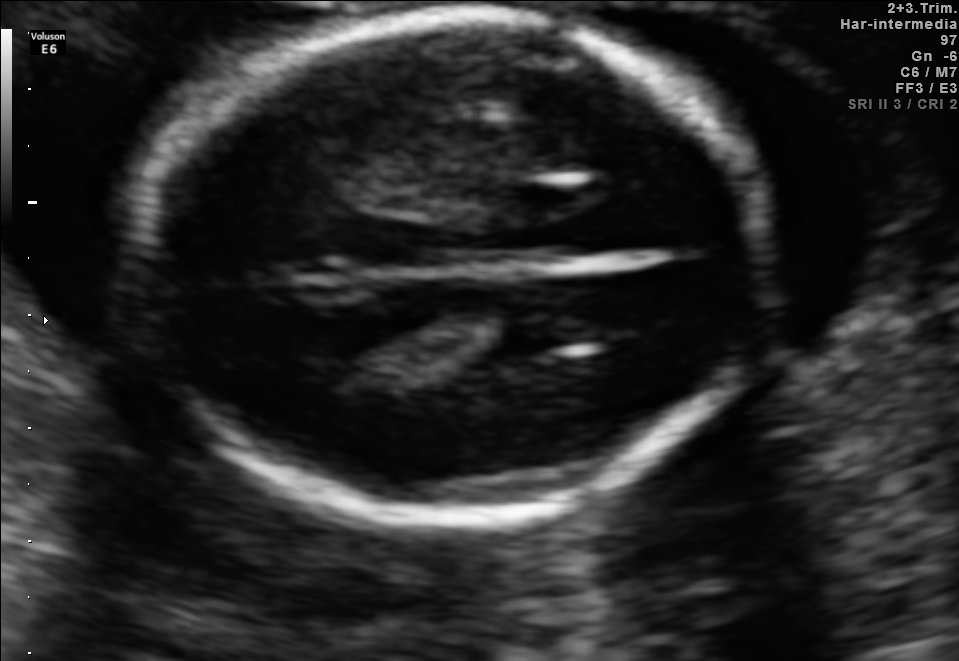
In this fetal brain, trans-thalamic plane, give the bounding box of the fetal head.

[139,16,768,519]